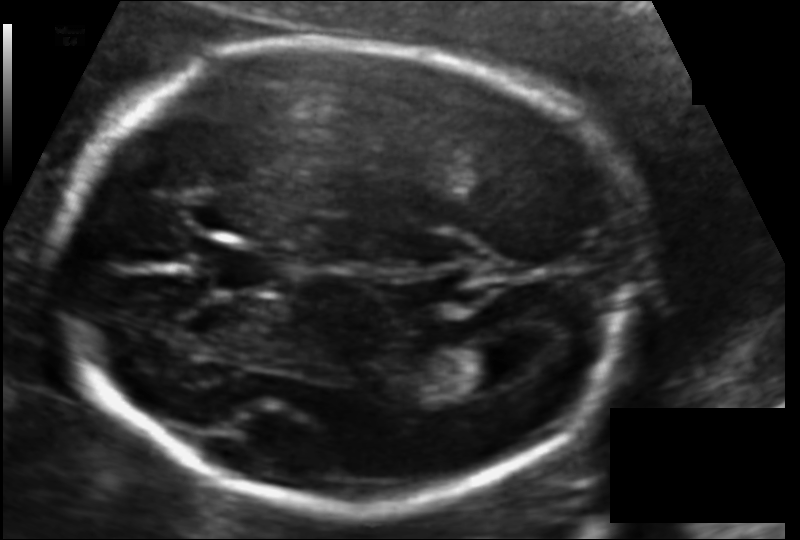
Fetal head ultrasound. Image width: 92.7 mm. Locate the cavum septum pellucidum.

CSP: [205,241,287,296]